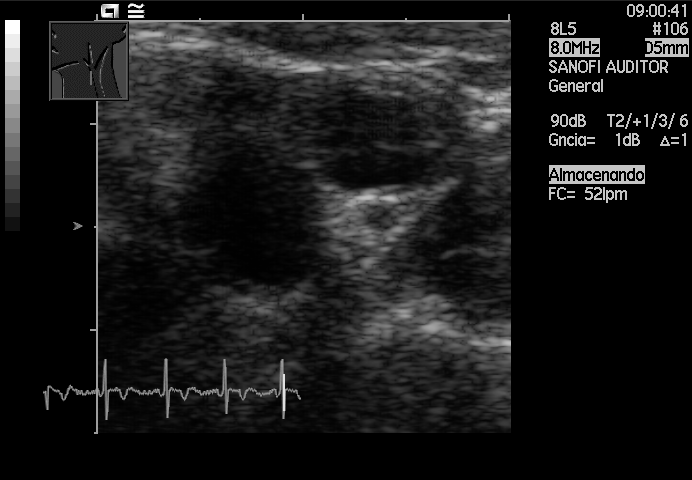
Which standard ultrasound plane is shown: fetal abdomen, fetal brain, fetal femur, fetal thorax, maternal cervix, or other? If it's fetal brain and one of the three standard brain planes (trans-thalamic, trans-cerebellum, trans-ventricular), name which.

Other